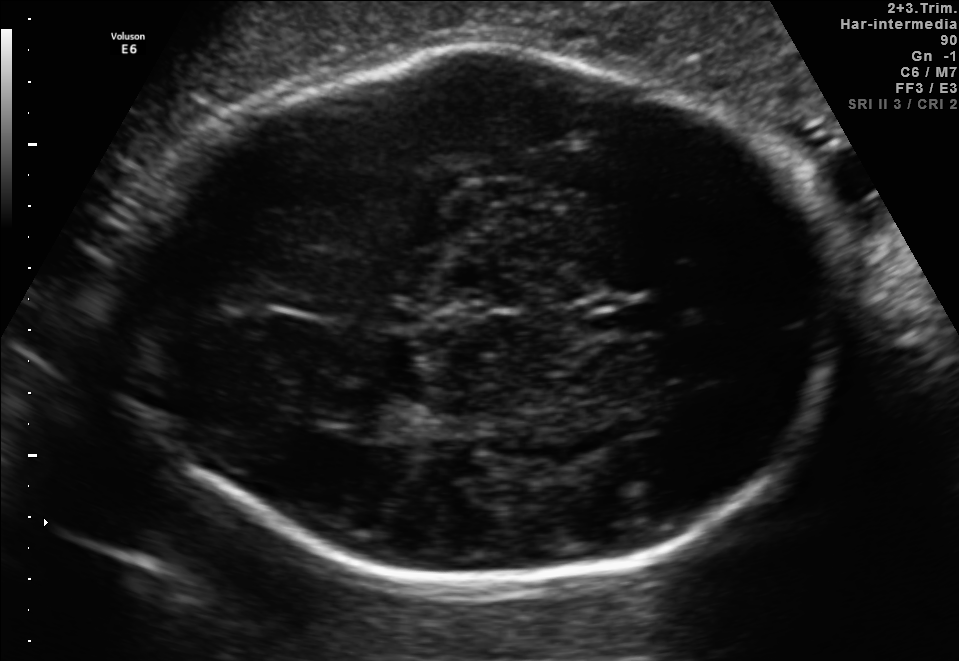
Fetal brain, trans-thalamic plane. Where is the fetal head?

Head bounding box: [102,50,841,579]